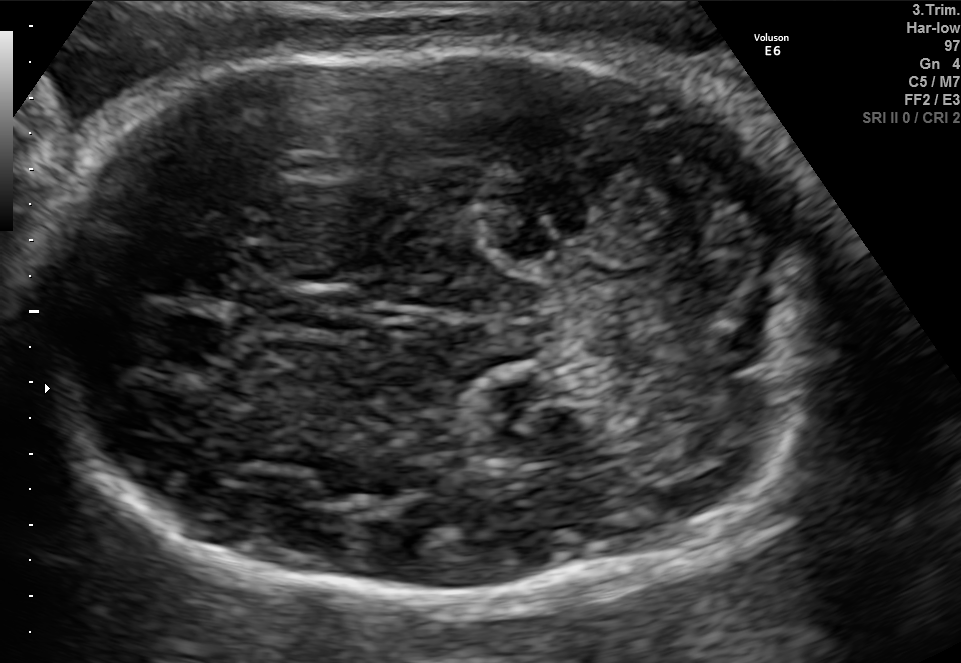
In this fetal brain, trans-cerebellum plane, give bounding boxes for the head outline, cavum septum pellucidum (CSP), and lateral ventricle (LV), where visible.

Head: [31,44,812,597]